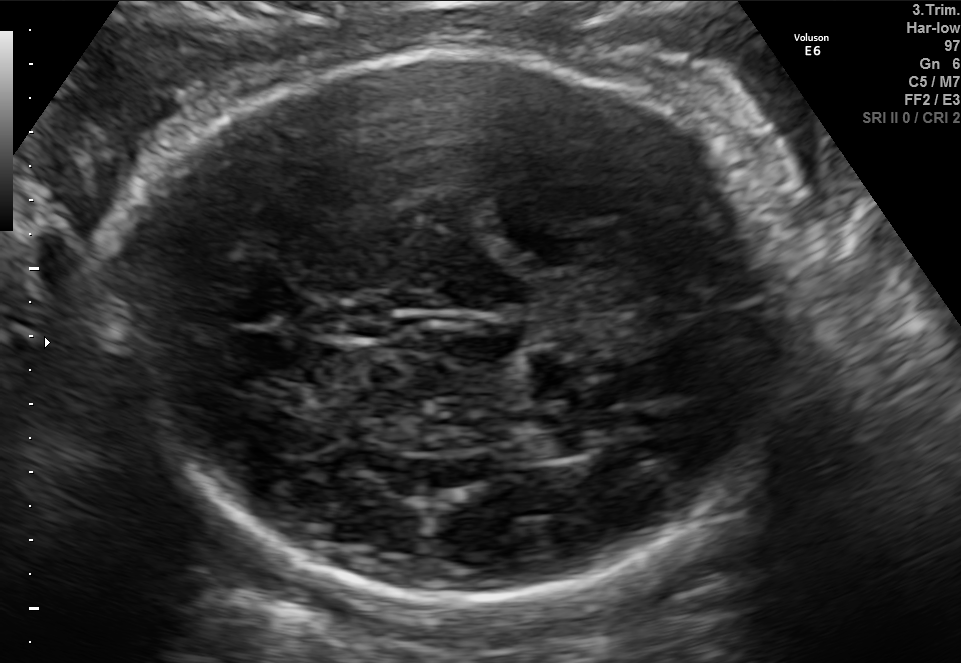
In this fetal brain, trans-thalamic plane, give the bounding box of the lateral ventricle.

[536,426,594,461]